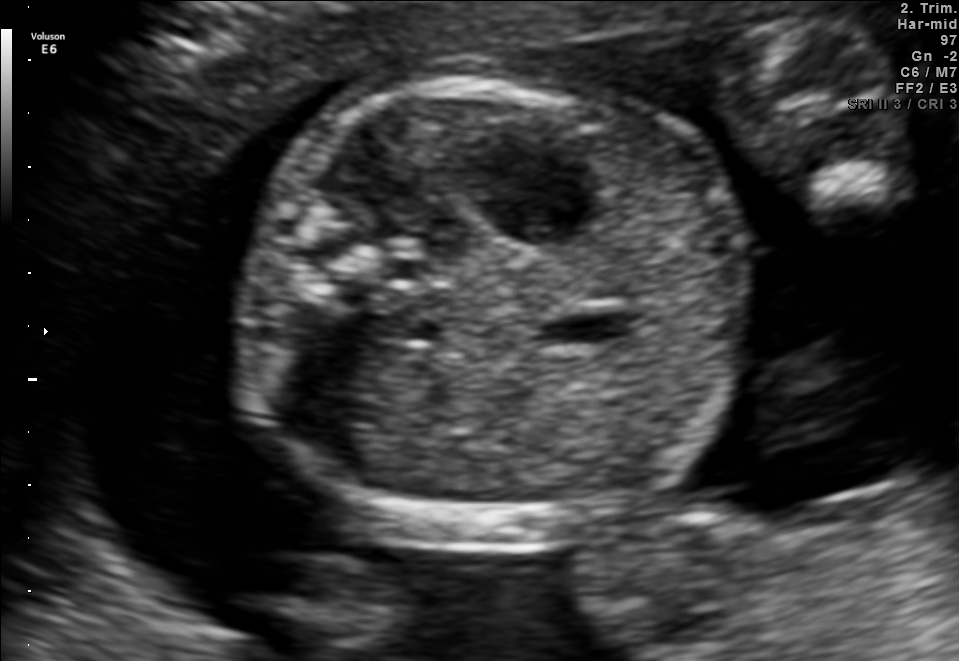
Classify this ultrasound image as one of these — fetal abdomen, fetal brain, fetal femur, fetal thorax, maternal cervix, or other. If it's fetal brain and one of the three standard brain planes (trans-thalamic, trans-cerebellum, trans-ventricular), name which.

Fetal abdomen